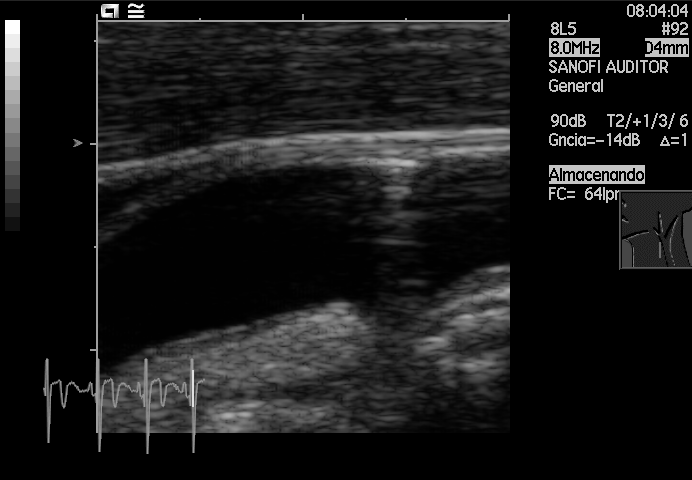
Classify this ultrasound image as one of these — fetal abdomen, fetal brain, fetal femur, fetal thorax, maternal cervix, or other. If it's fetal brain and one of the three standard brain planes (trans-thalamic, trans-cerebellum, trans-ventricular), name which.

Other